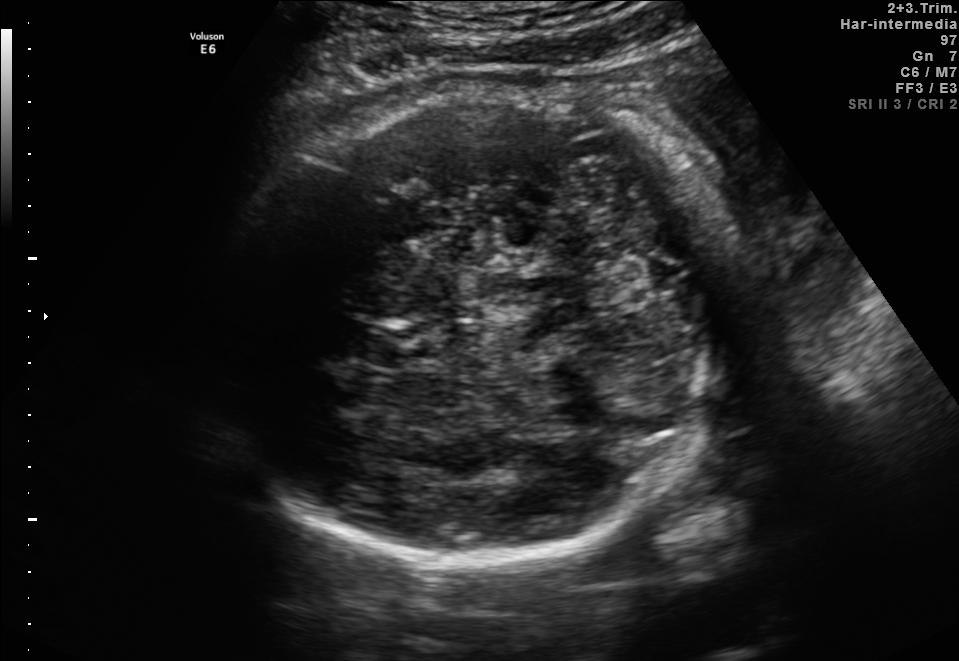
Fetal brain, trans-thalamic plane. Where is the fetal head?

Head bounding box: [207,90,730,563]